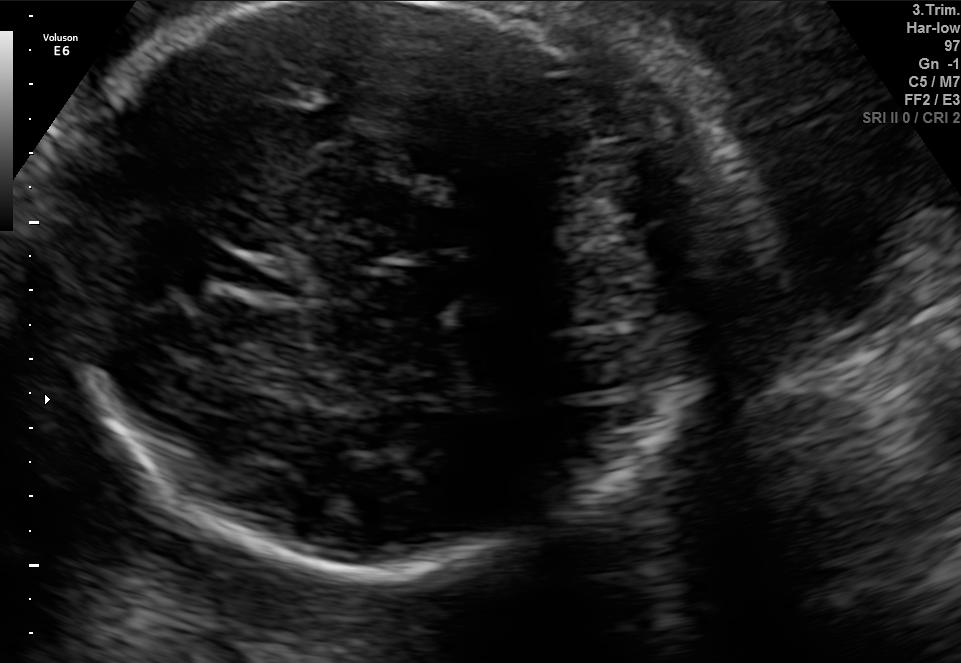
In this fetal brain, trans-cerebellum plane, give bounding boxes for the head outline, cavum septum pellucidum (CSP), and lateral ventricle (LV), where visible.

Head: [57,4,687,567]